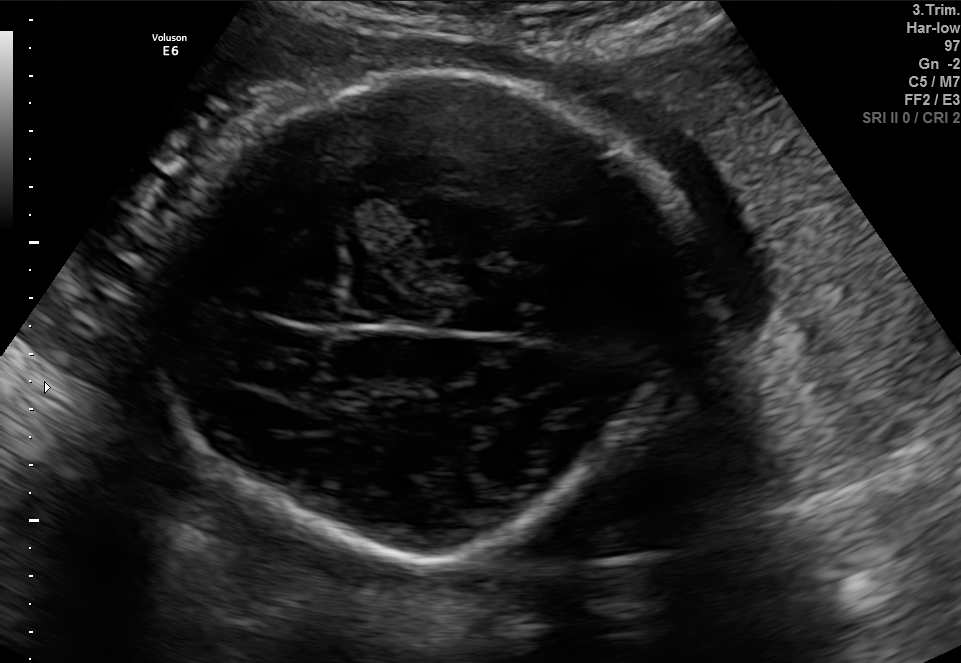
Fetal brain, trans-thalamic plane. Where is the fetal head?

Head bounding box: [172,58,674,561]